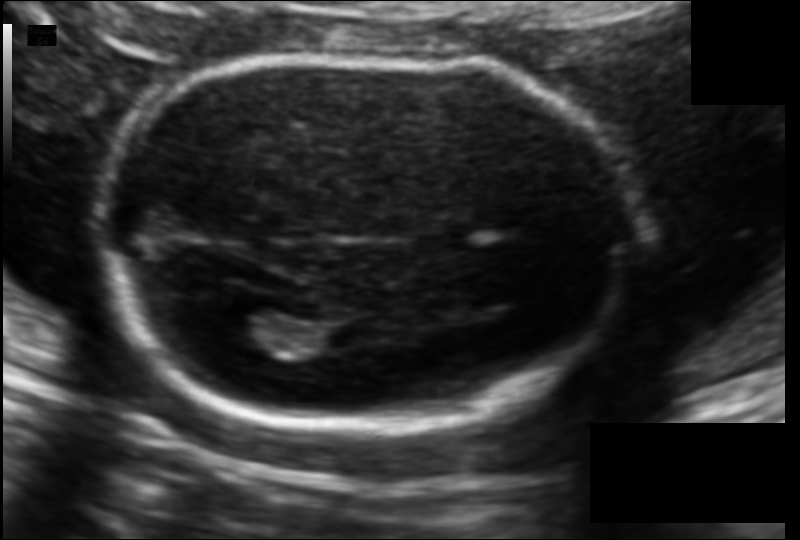
Estimate the fetal head circumference from this 2D ultrasound.

Head circumference: 170.1 mm (image width 90.5 mm).